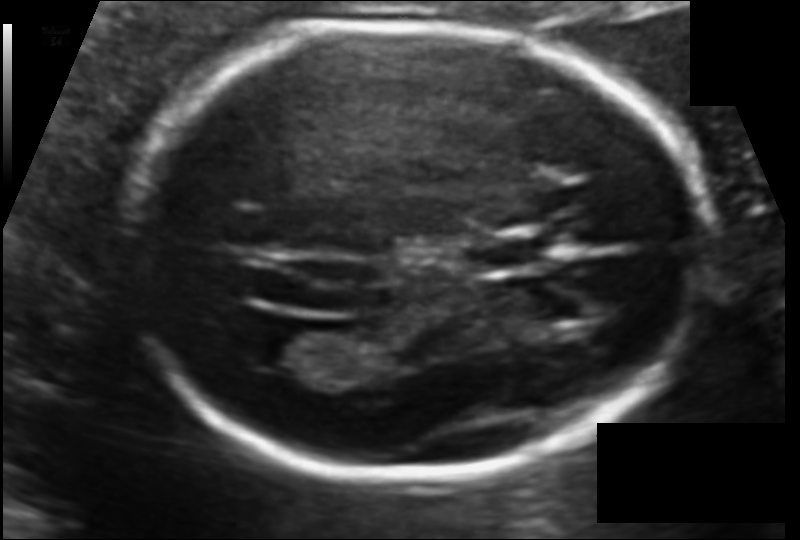
Fetal head ultrasound. Image width: 85.6 mm. Locate the lateral ventricle.

Lateral ventricle: [249,328,325,371]